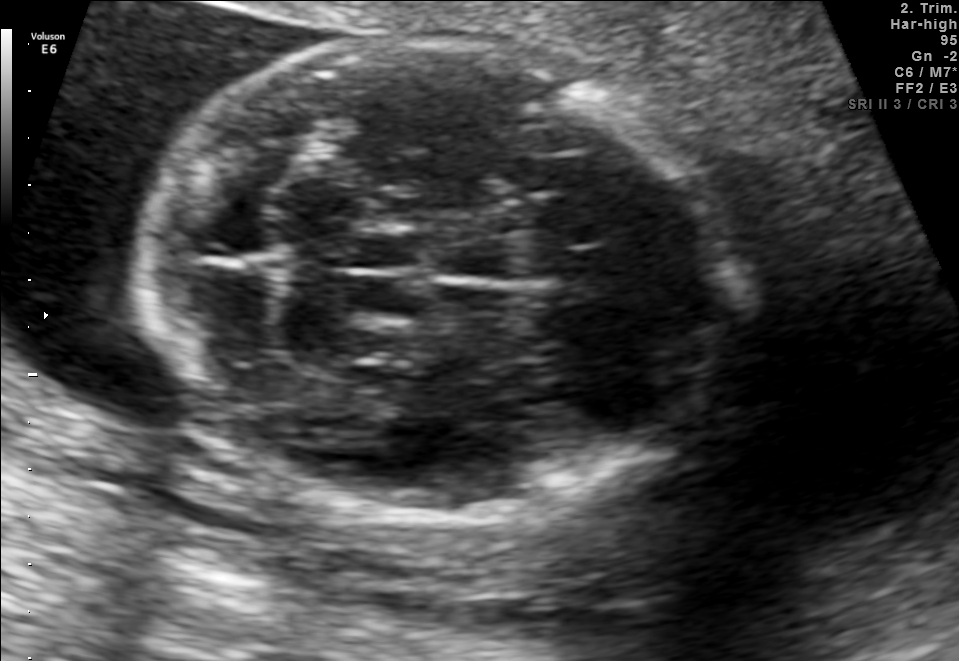
Fetal brain, trans-cerebellum plane. Where is the fetal head?

Head bounding box: [143,38,726,525]